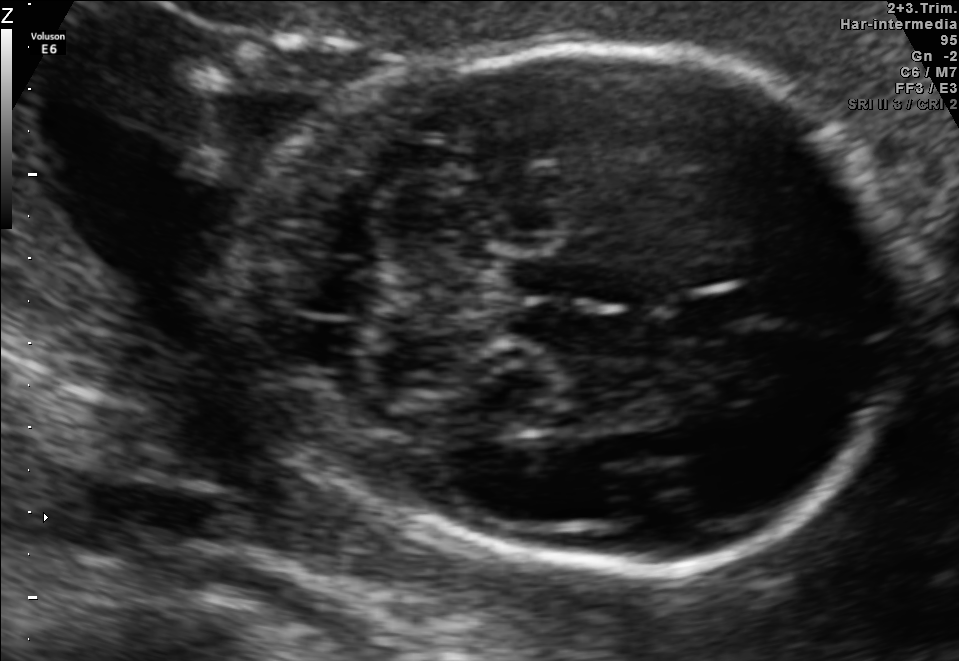
Fetal brain, trans-cerebellum plane. Where is the fetal head?

Head bounding box: [234,46,913,569]